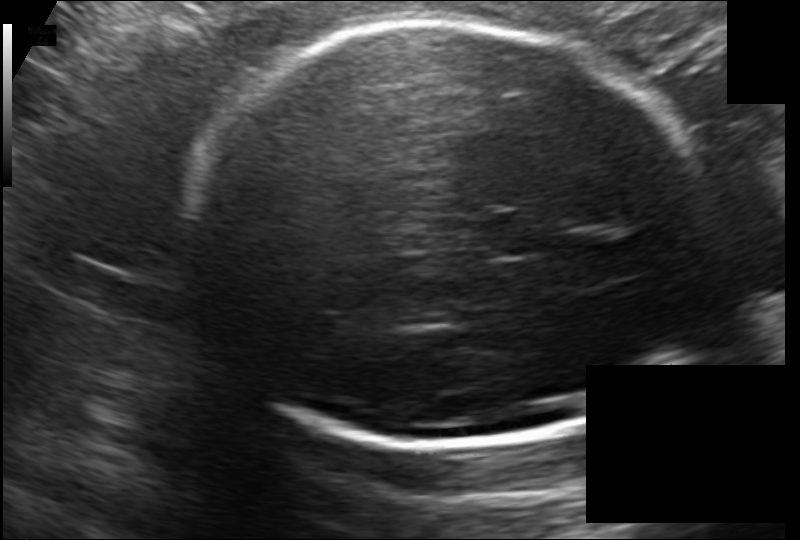
Measure the fetal head circumference shown in this ultrasound image. Image width: 137.9 mm.

Head circumference: 265.5 mm.